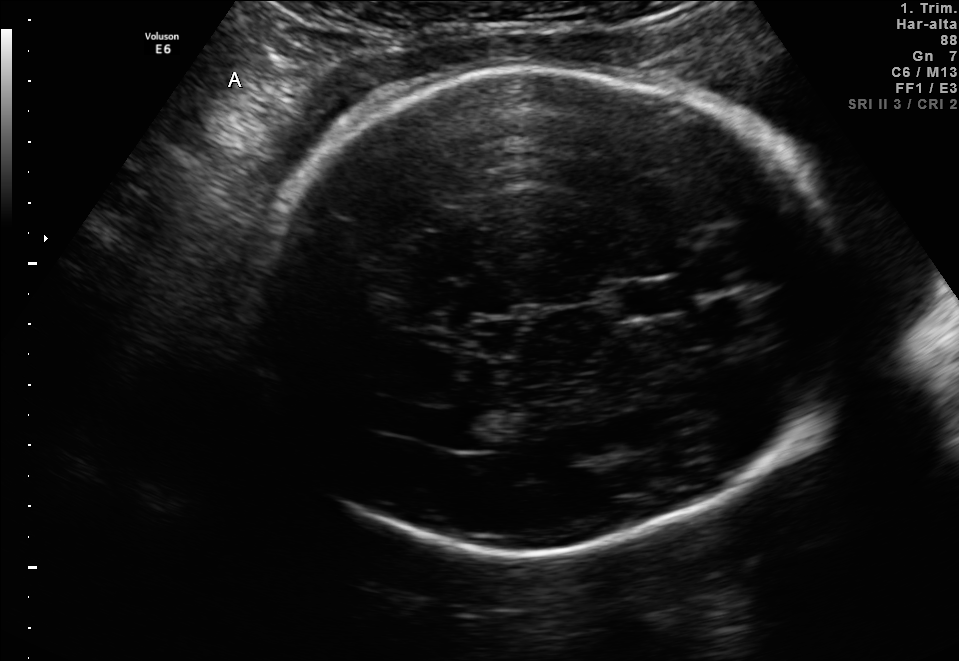
In this fetal brain, trans-thalamic plane, give the bounding box of the cavum septum pellucidum.

[618,278,682,320]